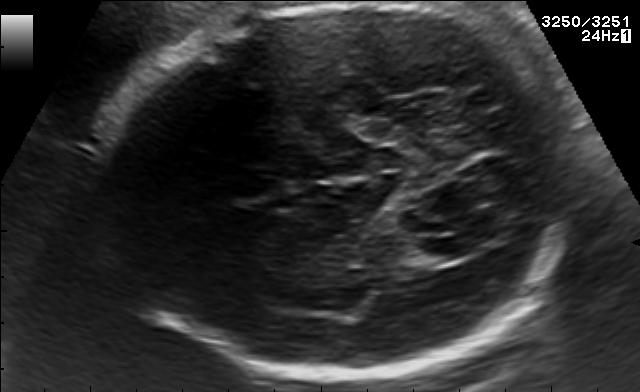
Fetal brain, trans-thalamic plane. Locate the fetal head and, if visible, the cavum septum pellucidum (CSP) and lateral ventricle (LV). Give bounding boxes as [x1,y1,x2,y2].

Head: [109,3,573,381]
Lateral ventricle: [405,226,481,274]